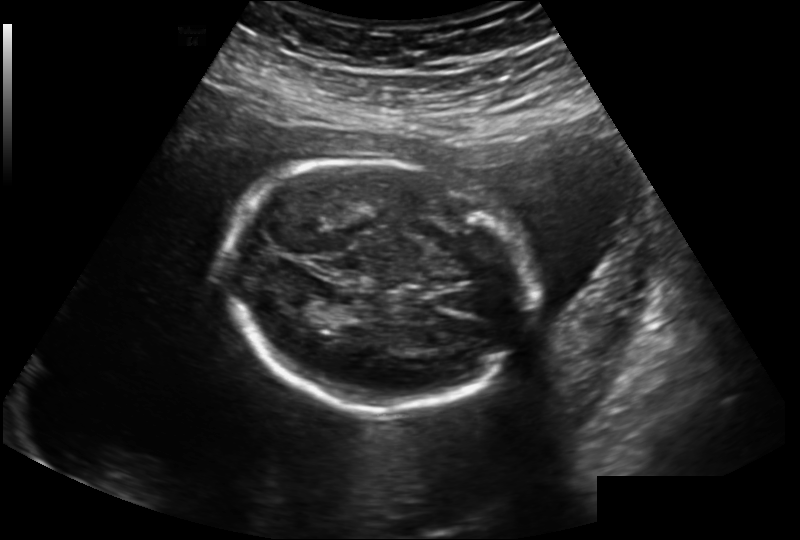
Estimate the fetal head circumference from this 2D ultrasound. Image width: 161.6 mm.

Head circumference: 185.6 mm.